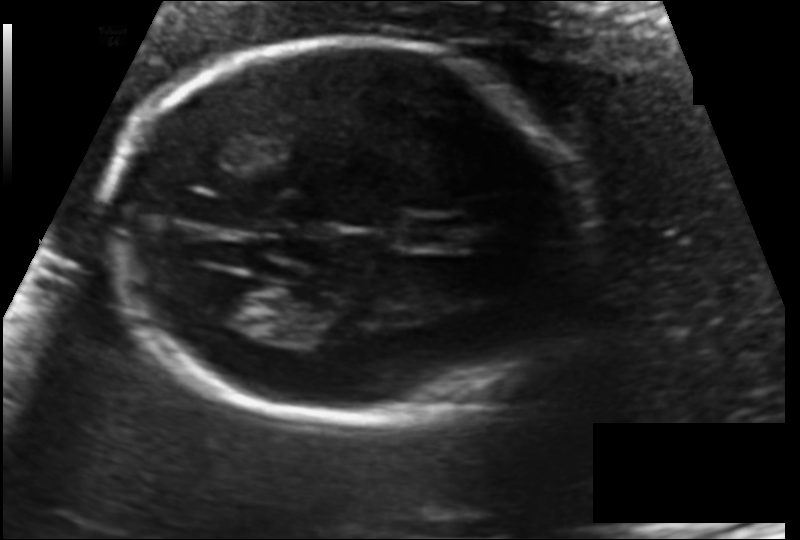
Fetal head ultrasound. Image width: 97.9 mm. Where is the lateral ventricle?

Lateral ventricle bounding box: [195,270,282,335]